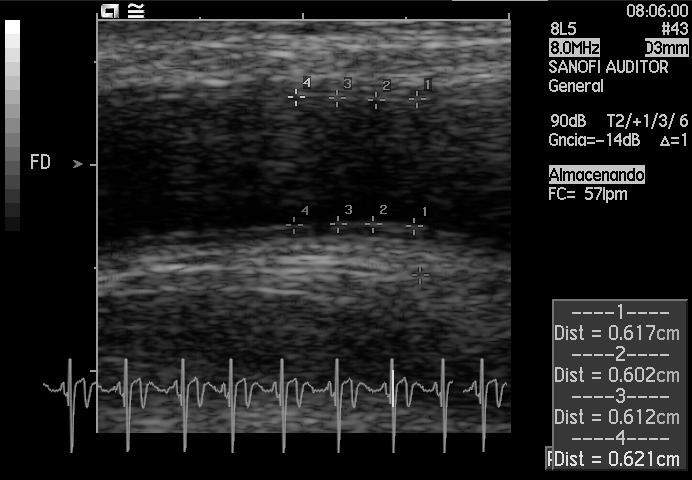
Which standard ultrasound plane is shown: fetal abdomen, fetal brain, fetal femur, fetal thorax, maternal cervix, or other? If it's fetal brain and one of the three standard brain planes (trans-thalamic, trans-cerebellum, trans-ventricular), name which.

Other